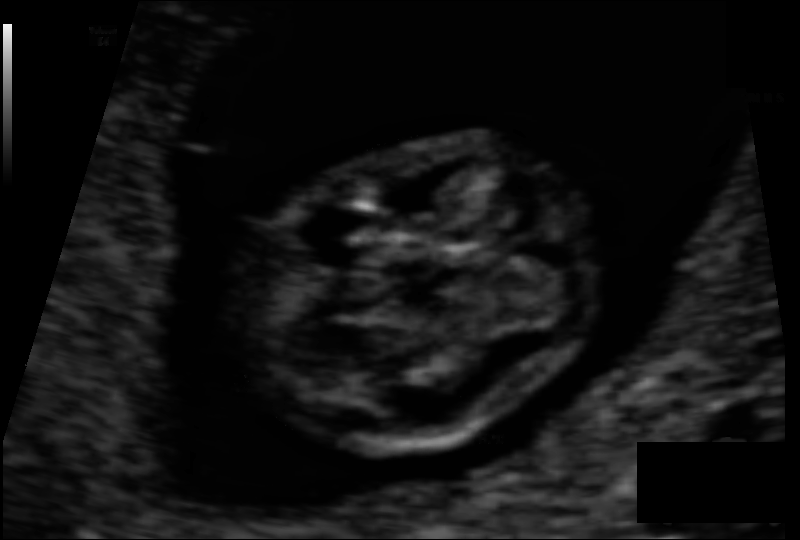
In this fetal head ultrasound, give the bounding box of the fetal head. Image width: 48.2 mm.

[245,141,596,446]